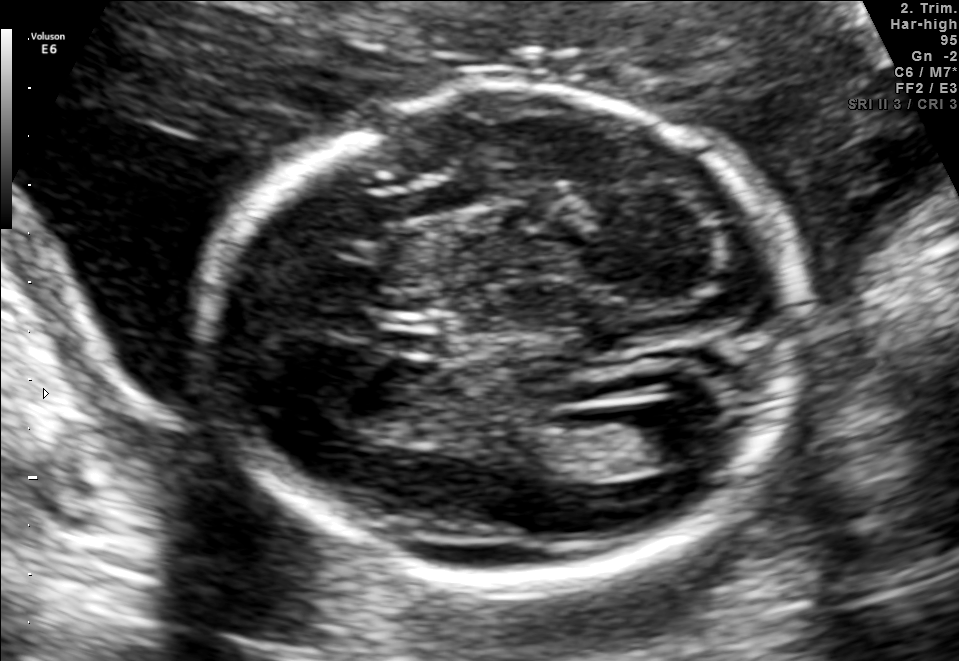
Fetal brain, trans-ventricular plane. Where is the cavum septum pellucidum?

CSP bounding box: [362,303,459,359]